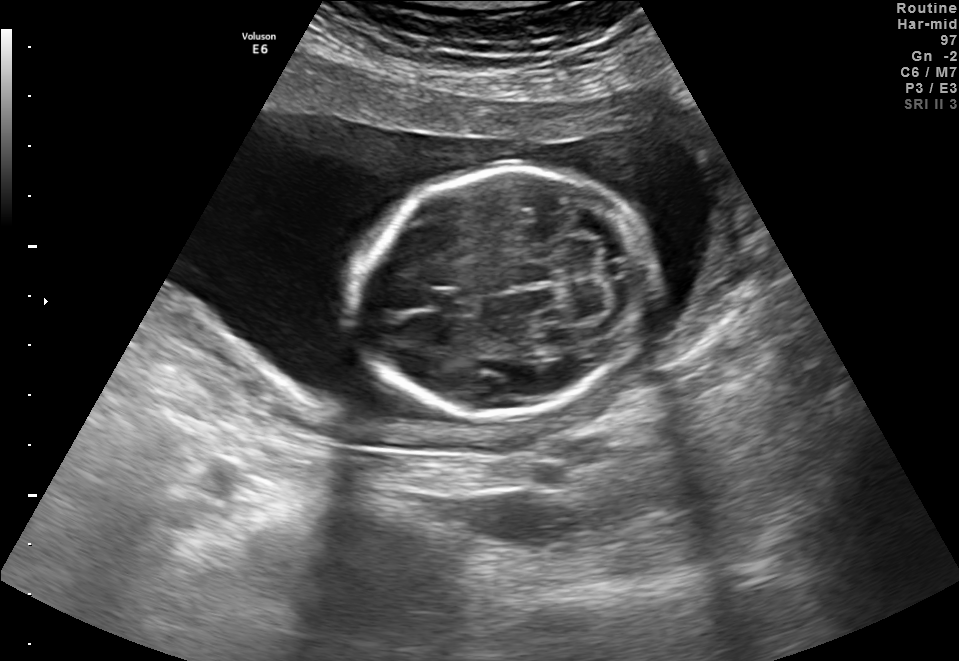
Fetal brain, trans-cerebellum plane. Locate the fetal head and, if visible, the cavum septum pellucidum (CSP) and lateral ventricle (LV). Give bounding boxes as [x1,y1,x2,y2].

Head: [351,169,654,416]
CSP: [431,287,477,316]